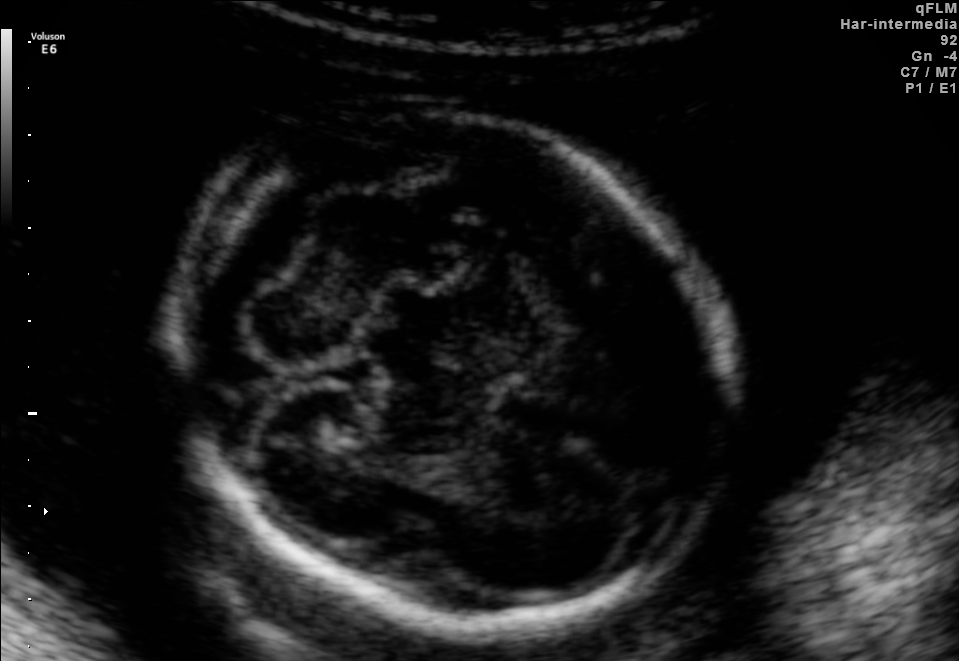
Which standard ultrasound plane is shown: fetal abdomen, fetal brain, fetal femur, fetal thorax, maternal cervix, or other? If it's fetal brain and one of the three standard brain planes (trans-thalamic, trans-cerebellum, trans-ventricular), name which.

Fetal brain (trans-cerebellum plane)